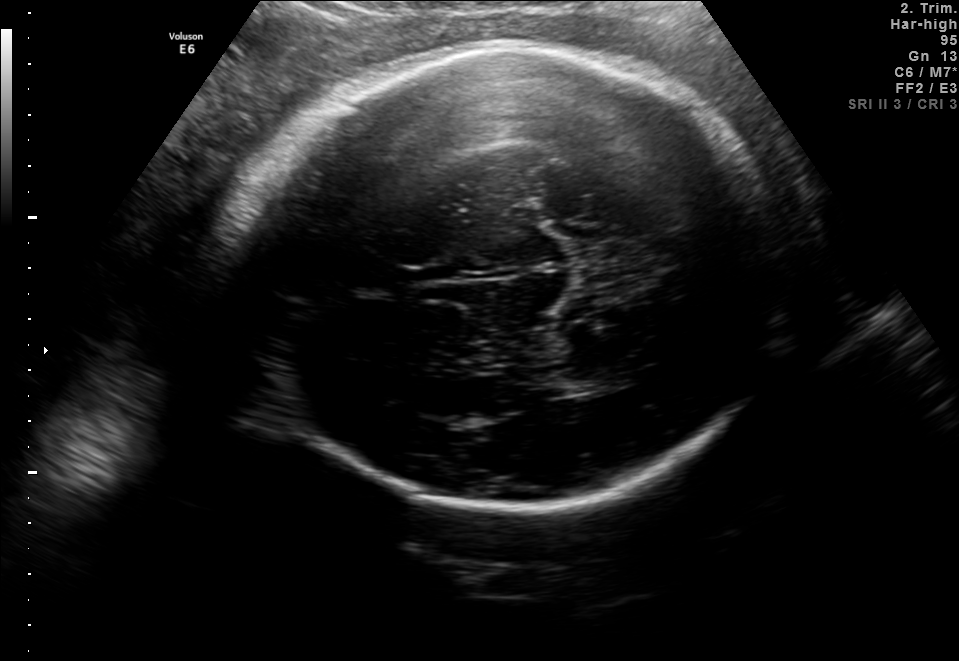
In this fetal brain, trans-thalamic plane, give bounding boxes for the head outline, cavum septum pellucidum (CSP), and lateral ventricle (LV), where visible.

Head: [224,46,785,511]